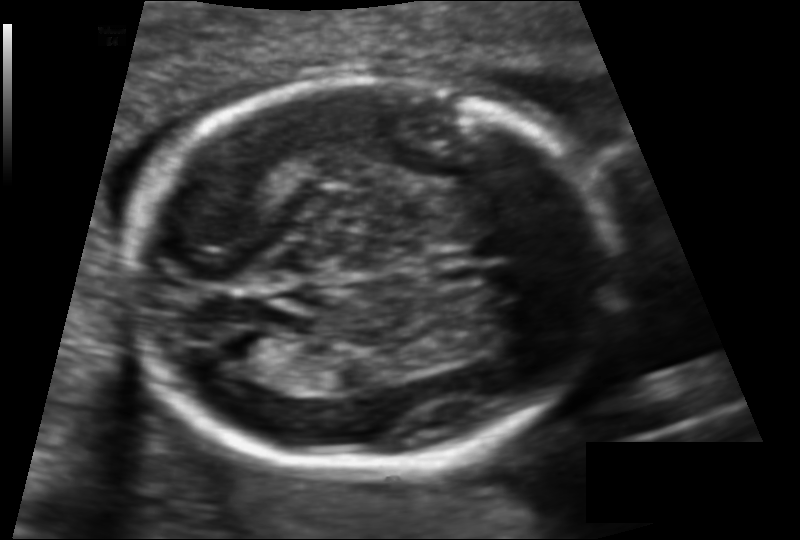
Estimate the fetal head circumference from this 2D ultrasound.

Head circumference: 170.4 mm (image width 94.9 mm).